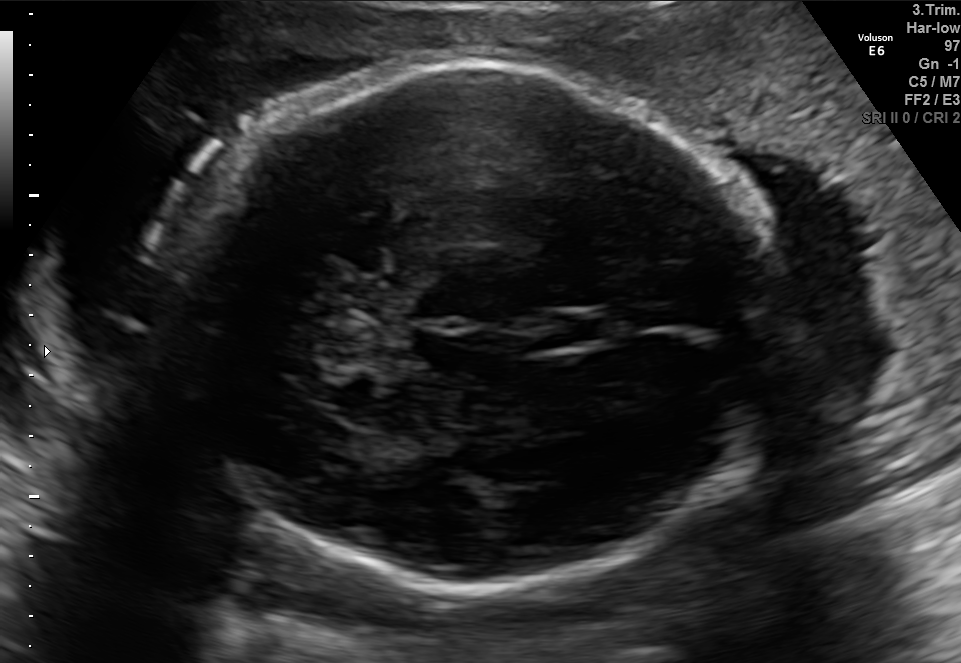
Fetal brain, trans-thalamic plane. Give [x1,y1,x2,y2] bounding boxes for each visible structure among: fetal head, CSP, LV.

Head: [162,66,777,587]
CSP: [556,304,623,350]